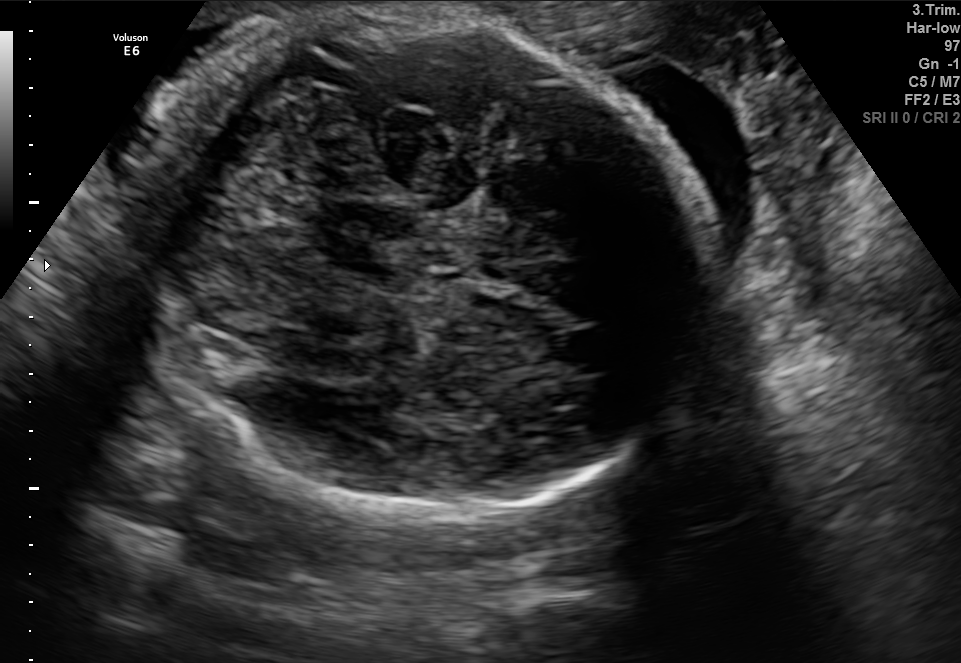
Fetal brain, trans-cerebellum plane. Locate the fetal head.

Head: [118,17,698,510]